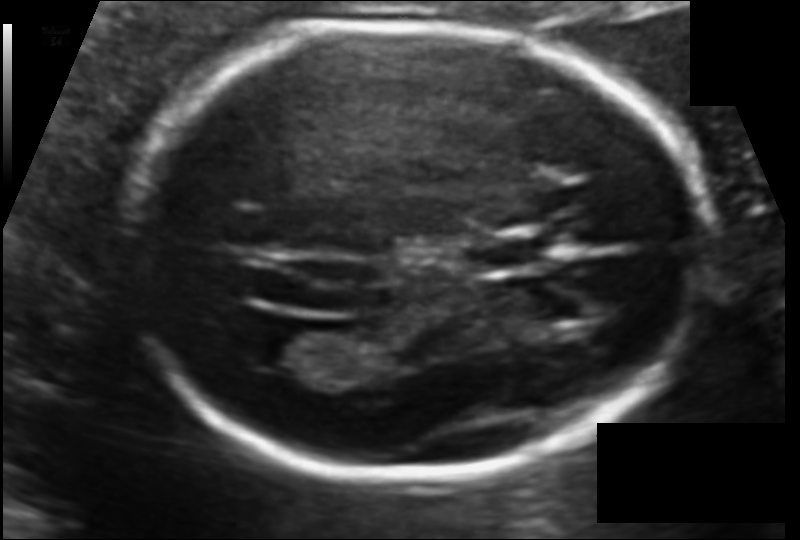
Fetal head ultrasound. Image width: 85.6 mm. Where is the cavum septum pellucidum?

CSP bounding box: [468,224,552,279]